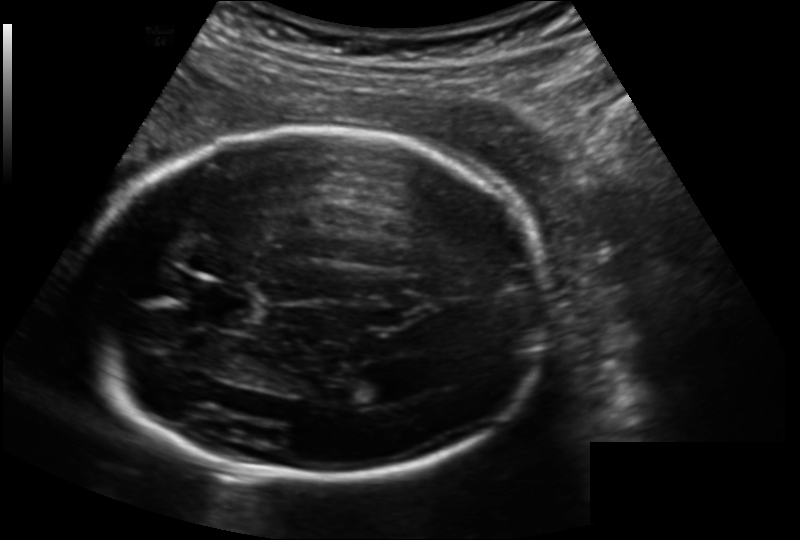
Measure the fetal head circumference shown in this ultrasound image. Image width: 130.8 mm.

Head circumference: 219.1 mm.